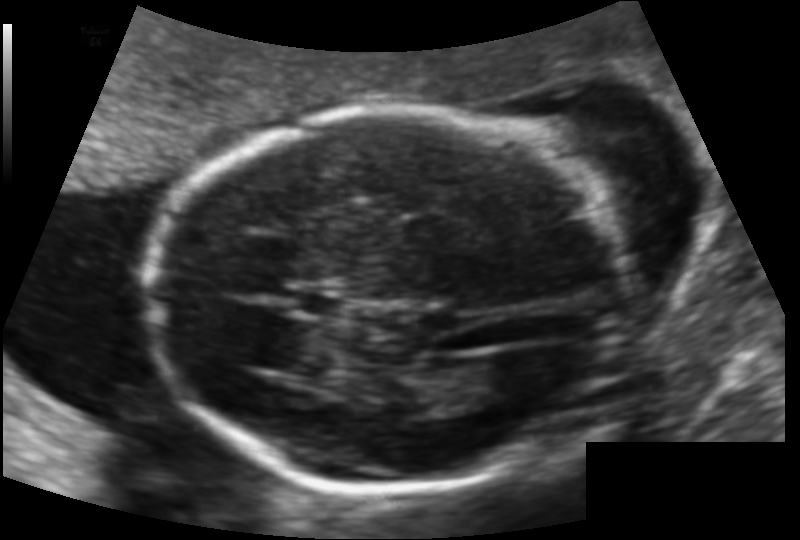
Fetal head ultrasound. Image width: 94.5 mm. Give [x1,y1,x2,y2] bounding boxes for each visible structure among: fetal head, CSP, LV.

Head: [150,109,620,491]
CSP: [292,288,343,319]
Lateral ventricle: [469,350,545,410]